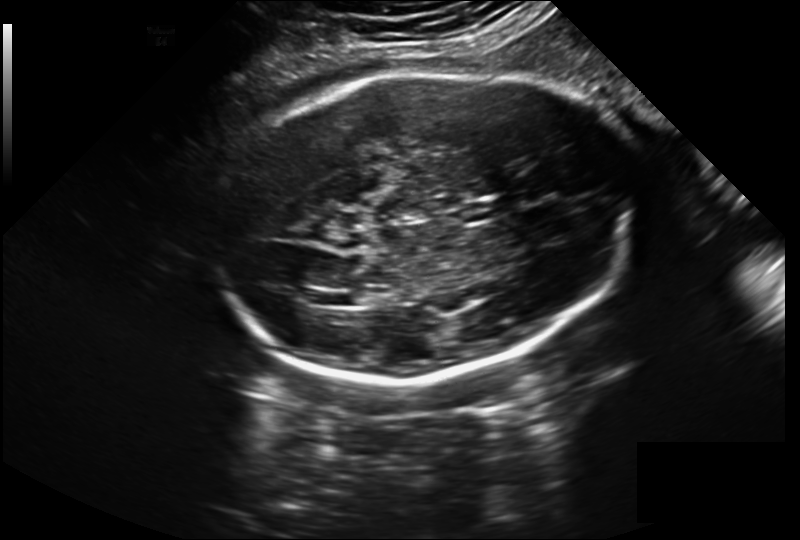
Fetal head ultrasound. Image width: 194.5 mm. Locate the fetal head and, if visible, the cavum septum pellucidum (CSP) and lateral ventricle (LV). Give bounding boxes as [x1,y1,x2,y2].

Head: [210,69,633,380]
Lateral ventricle: [337,292,369,305]